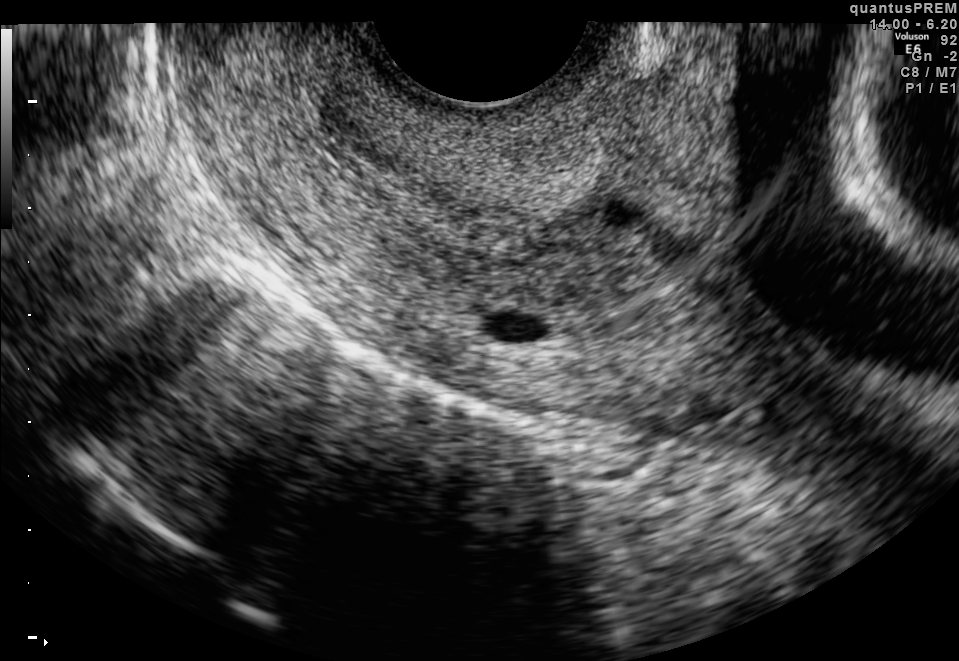
Which standard ultrasound plane is shown: fetal abdomen, fetal brain, fetal femur, fetal thorax, maternal cervix, or other? If it's fetal brain and one of the three standard brain planes (trans-thalamic, trans-cerebellum, trans-ventricular), name which.

Maternal cervix